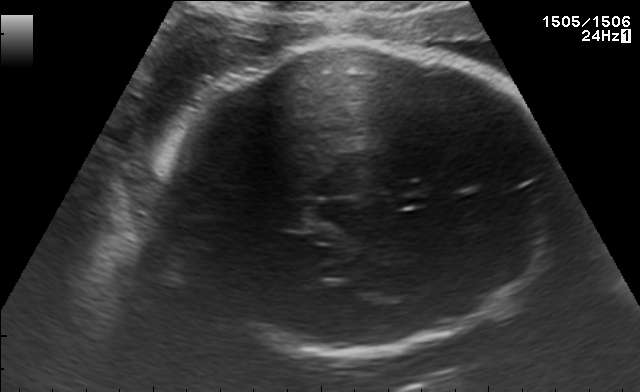
Fetal brain, trans-thalamic plane. Where is the fetal head?

Head bounding box: [158,47,558,355]